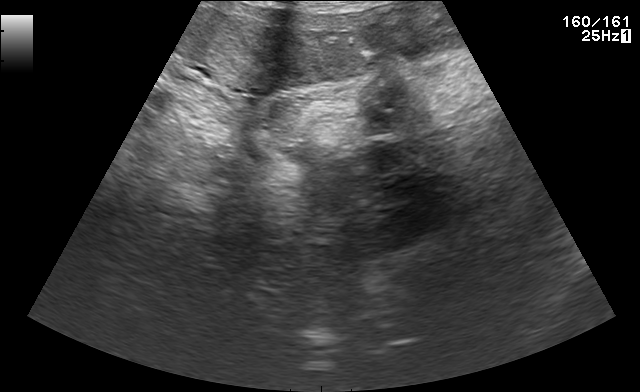
Which standard ultrasound plane is shown: fetal abdomen, fetal brain, fetal femur, fetal thorax, maternal cervix, or other? If it's fetal brain and one of the three standard brain planes (trans-thalamic, trans-cerebellum, trans-ventricular), name which.

Other